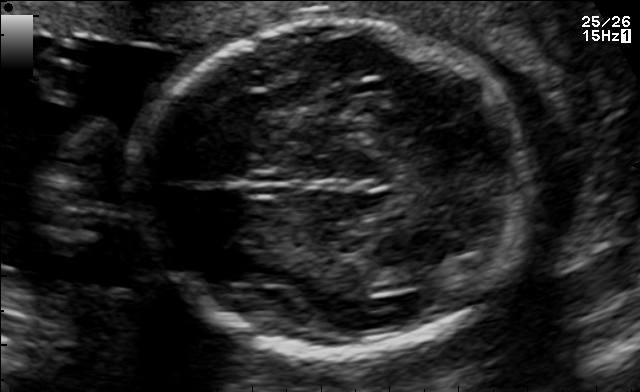
Fetal brain, trans-thalamic plane. Give [x1,y1,x2,y2] bounding boxes for each visible structure among: fetal head, CSP, LV.

Head: [137,23,523,354]